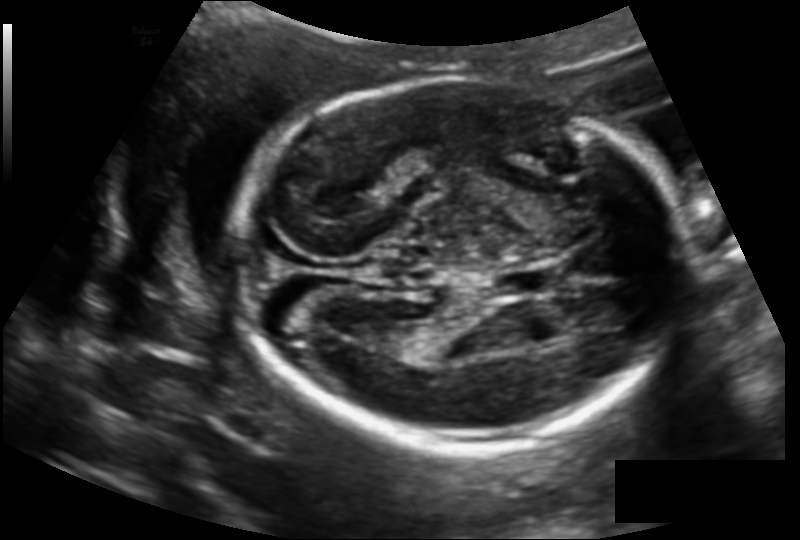
In this fetal head ultrasound, give the bounding box of the fetal head. Image width: 116.1 mm.

[236,78,682,448]